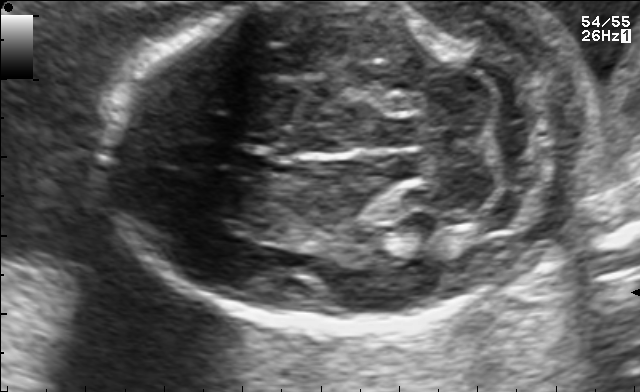
Fetal brain, trans-cerebellum plane. Give [x1,y1,x2,y2] bounding boxes for each visible structure among: fetal head, CSP, LV.

Head: [101,2,592,327]